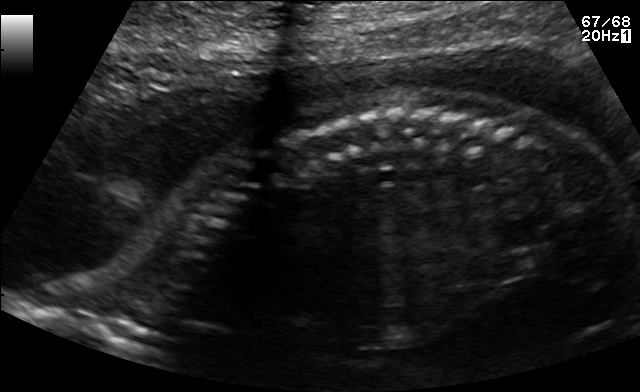
Which standard ultrasound plane is shown: fetal abdomen, fetal brain, fetal femur, fetal thorax, maternal cervix, or other? If it's fetal brain and one of the three standard brain planes (trans-thalamic, trans-cerebellum, trans-ventricular), name which.

Other